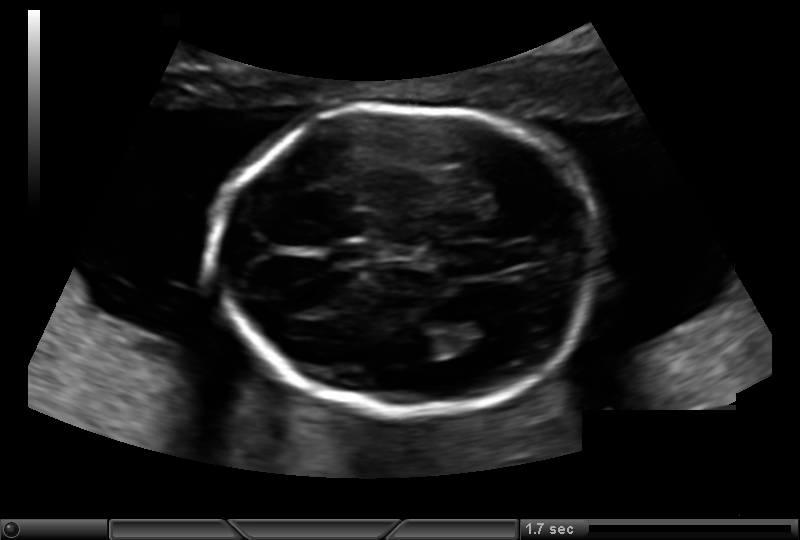
Estimate the fetal head circumference from this 2D ultrasound.

Head circumference: 154.6 mm (image width 107.7 mm).